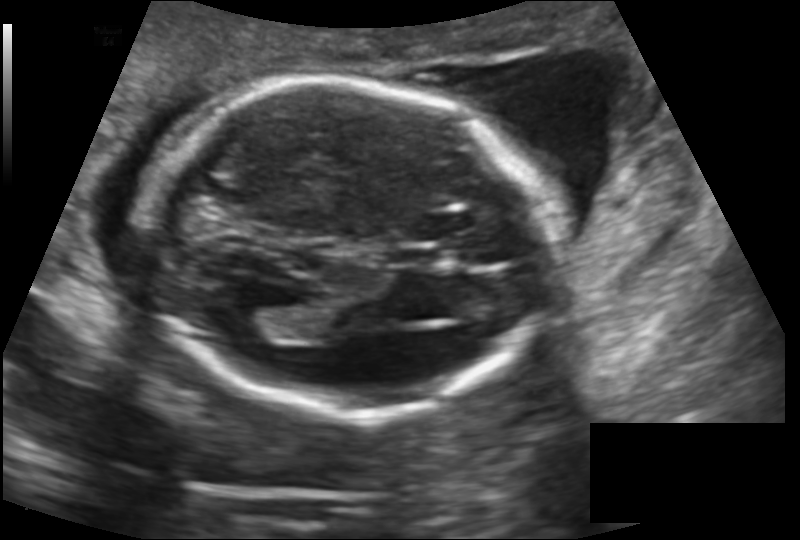
In this fetal head ultrasound, give bounding boxes for the head outline, cavum septum pellucidum (CSP), and lateral ventricle (LV), where visible. Image width: 116.4 mm.

Head: [141,80,547,414]
CSP: [389,247,442,268]
Lateral ventricle: [225,307,278,339]